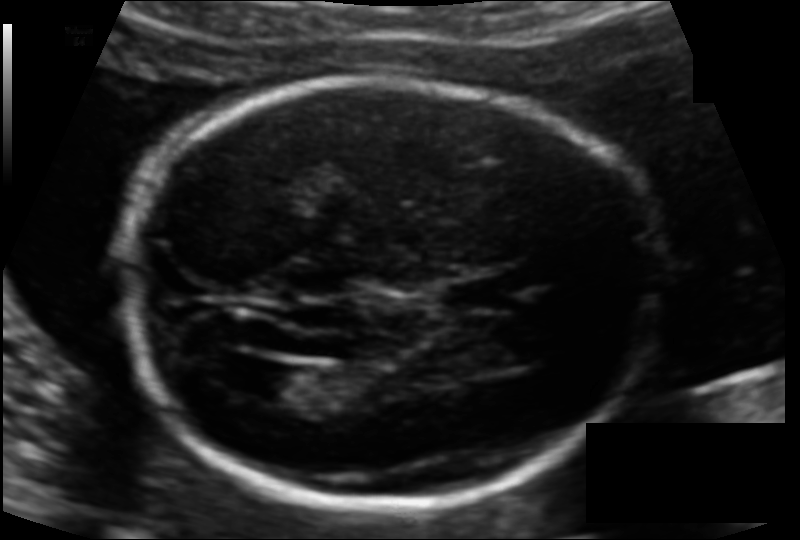
Measure the fetal head circumference shown in this ultrasound image. Image width: 90.3 mm.

Head circumference: 176.2 mm.